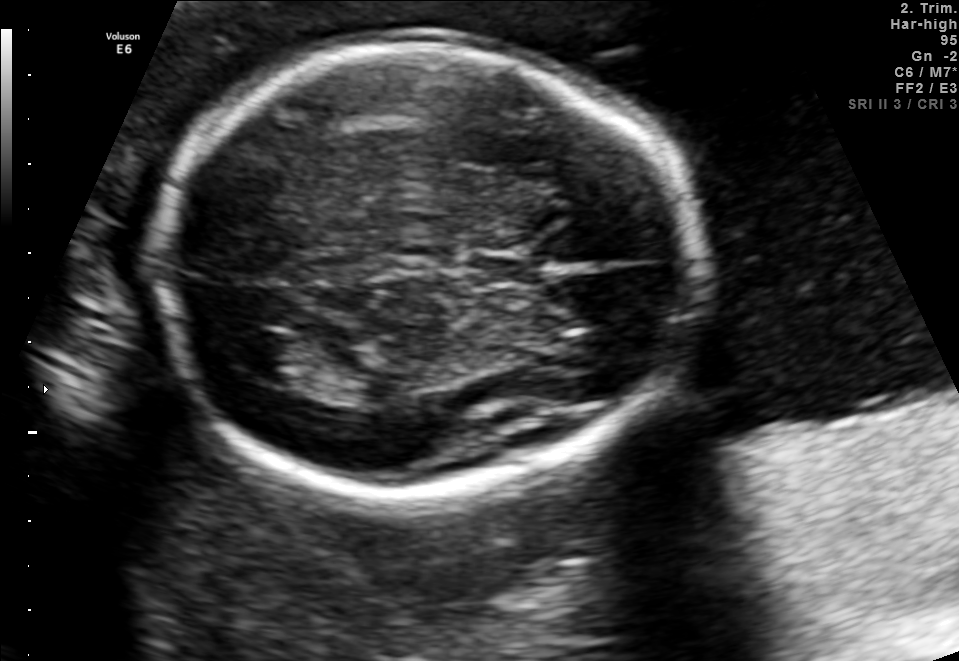
In this fetal brain, trans-thalamic plane, give the bounding box of the cavum septum pellucidum.

[463,250,551,286]